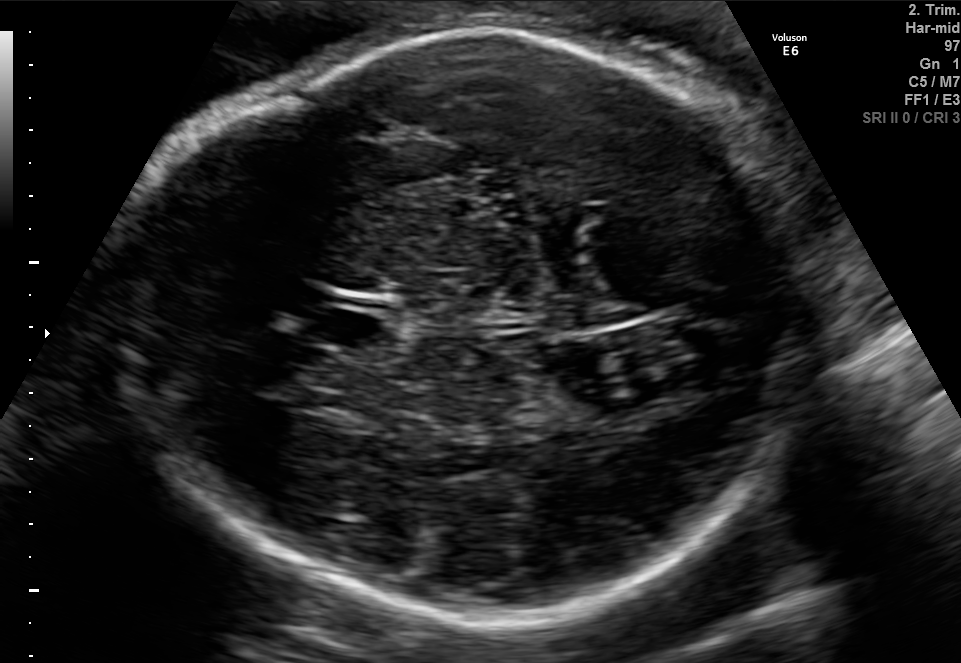
Which standard ultrasound plane is shown: fetal abdomen, fetal brain, fetal femur, fetal thorax, maternal cervix, or other? If it's fetal brain and one of the three standard brain planes (trans-thalamic, trans-cerebellum, trans-ventricular), name which.

Fetal brain (trans-thalamic plane)